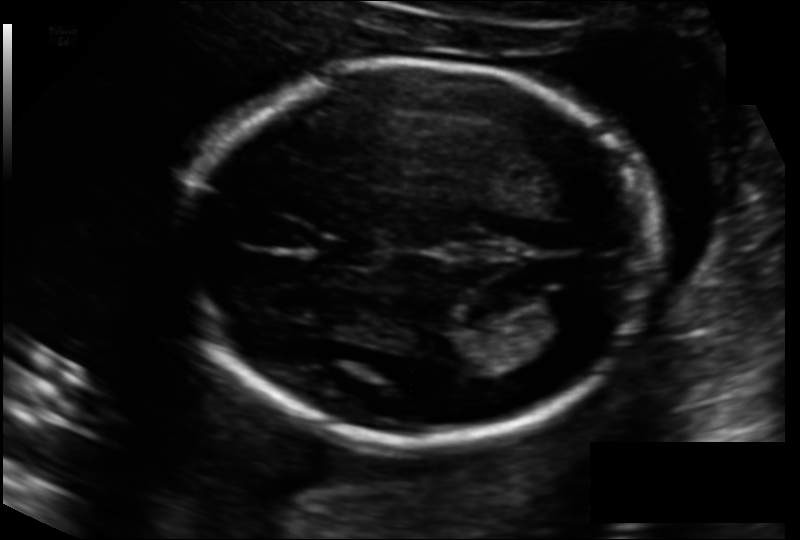
Fetal head ultrasound. Image width: 106.6 mm. Where is the cavum septum pellucidum?

CSP bounding box: [319,234,381,270]